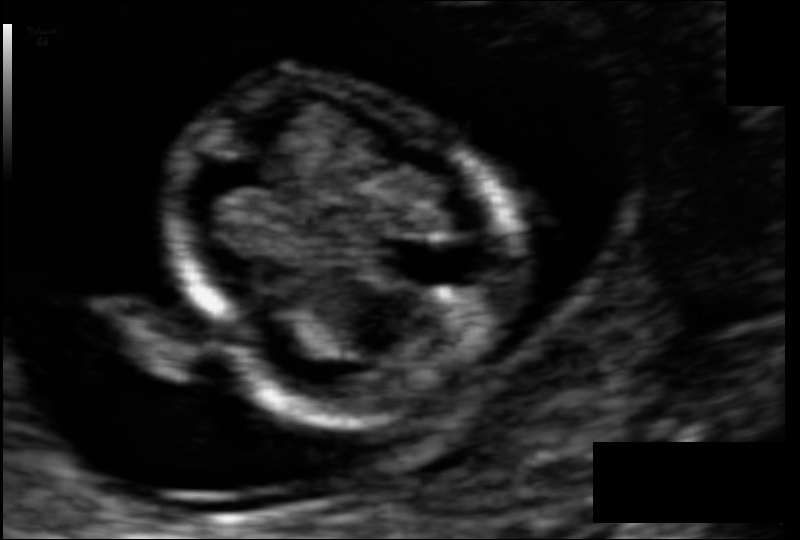
In this fetal head ultrasound, give bounding boxes for the head outline, cavum septum pellucidum (CSP), and lateral ventricle (LV), where visible. Image width: 47.3 mm.

Head: [165,75,513,416]